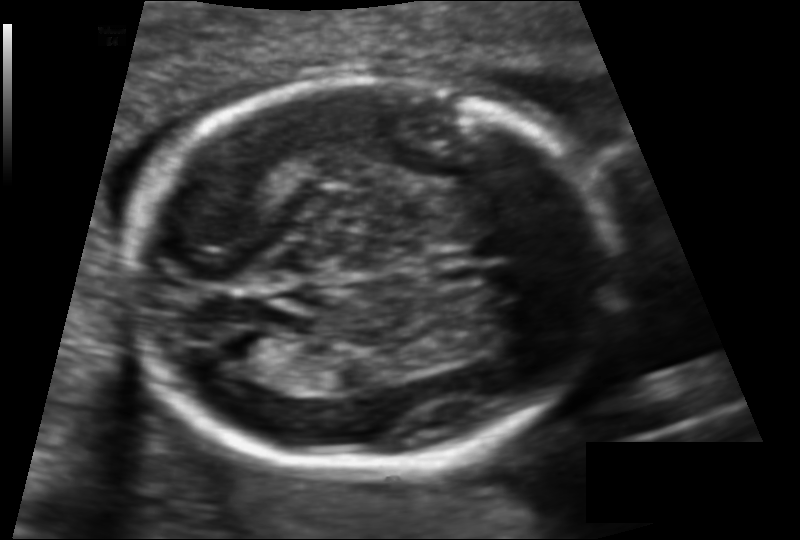
Fetal head ultrasound. Image width: 94.9 mm. Where is the lateral ventricle?

Lateral ventricle bounding box: [208,322,283,377]